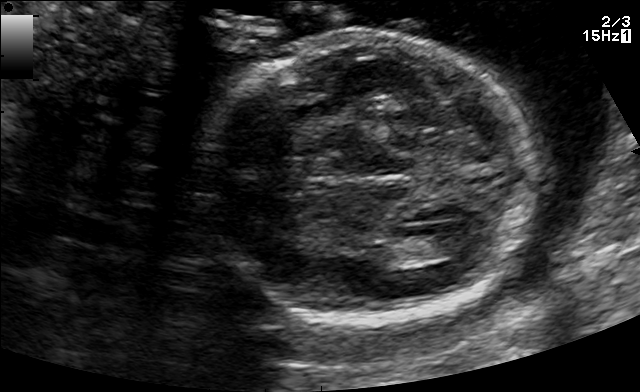
In this fetal brain, trans-ventricular plane, give the bounding box of the fetal head.

[190,26,544,330]